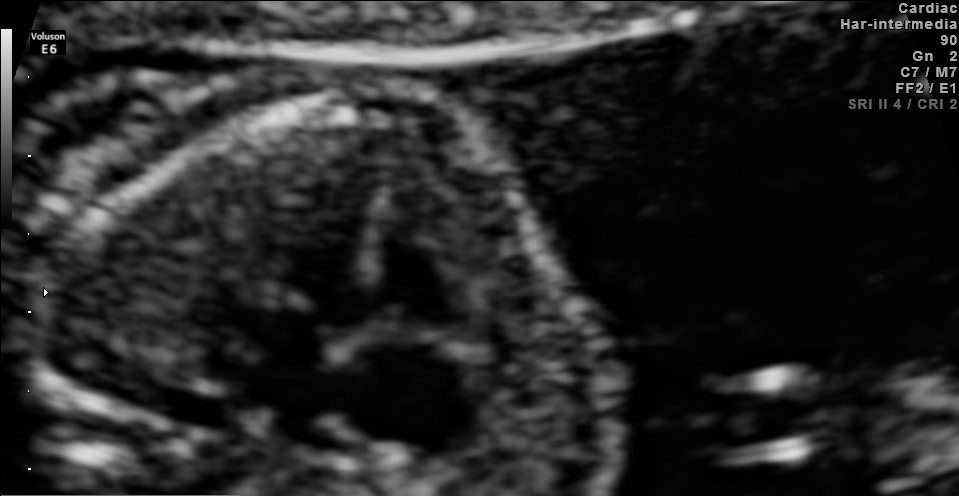
Identify the standard plane in this ultrasound image: fetal abdomen, fetal brain, fetal femur, fetal thorax, maternal cervix, or other. If it's fetal brain and one of the three standard brain planes (trans-thalamic, trans-cerebellum, trans-ventricular), name which.

Fetal thorax